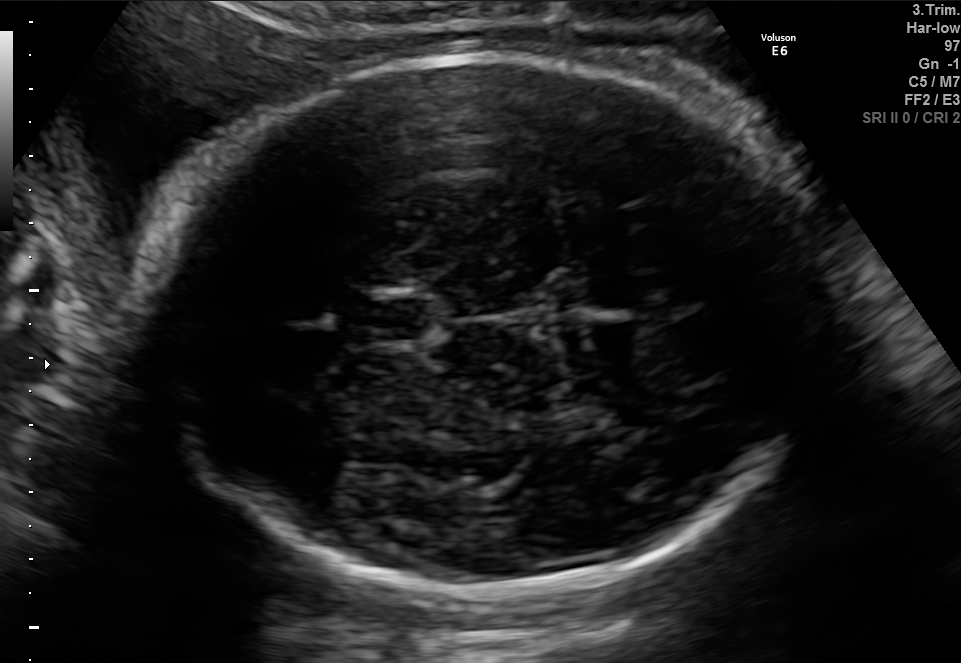
Fetal brain, trans-thalamic plane. Where is the cavum septum pellucidum?

CSP bounding box: [366,299,429,340]